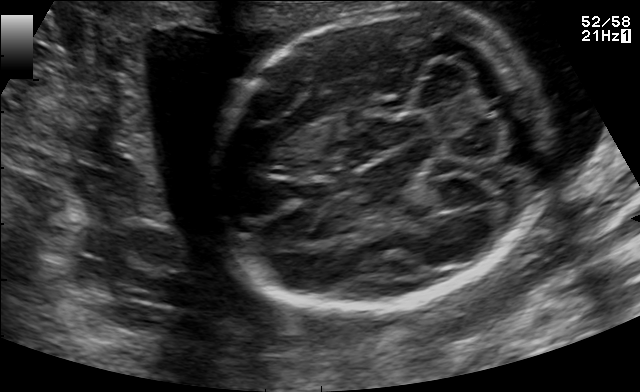
Fetal brain, trans-cerebellum plane. Where is the fetal head?

Head bounding box: [220,9,537,311]